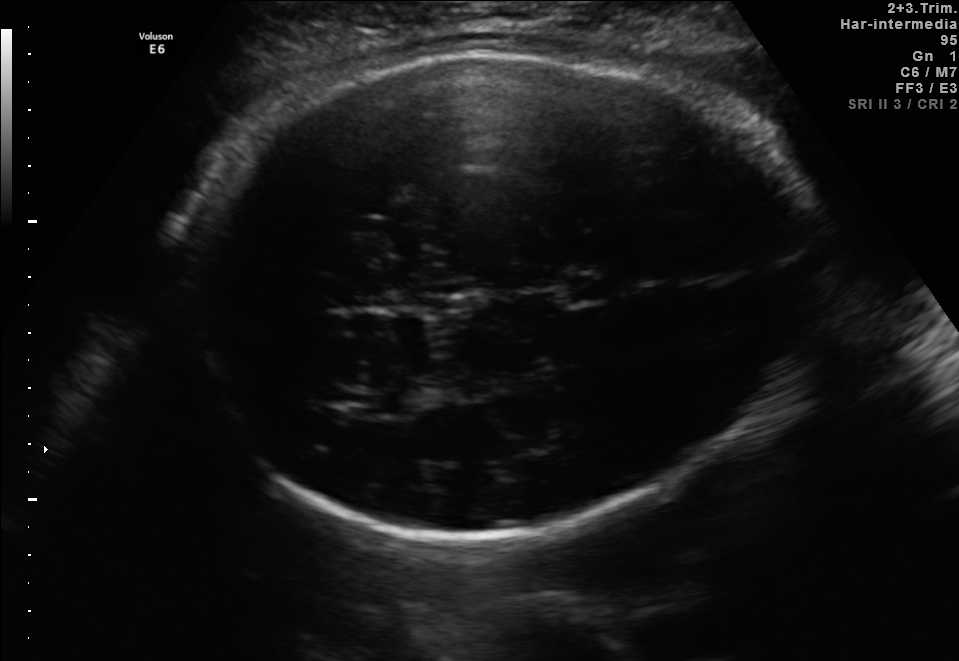
Fetal brain, trans-thalamic plane. Locate the lateral ventricle.

Lateral ventricle: [340,389,411,415]